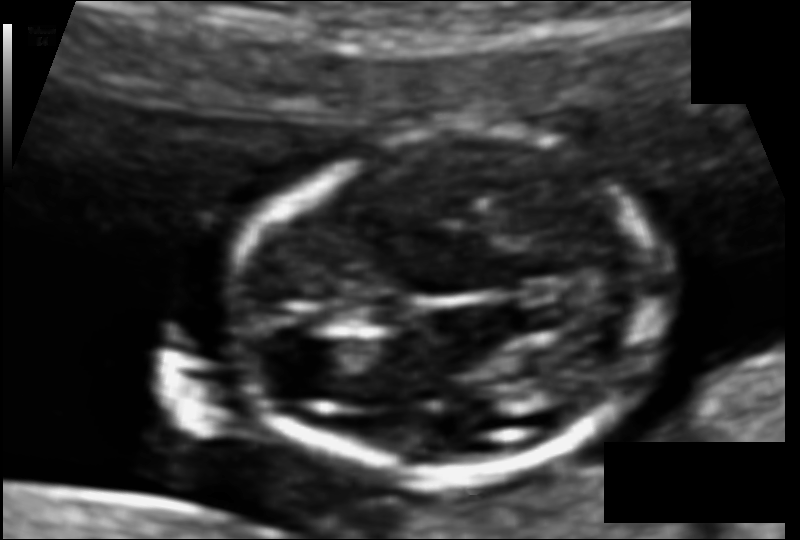
Estimate the fetal head circumference from this 2D ultrasound. Image width: 60.3 mm.

Head circumference: 95.3 mm.